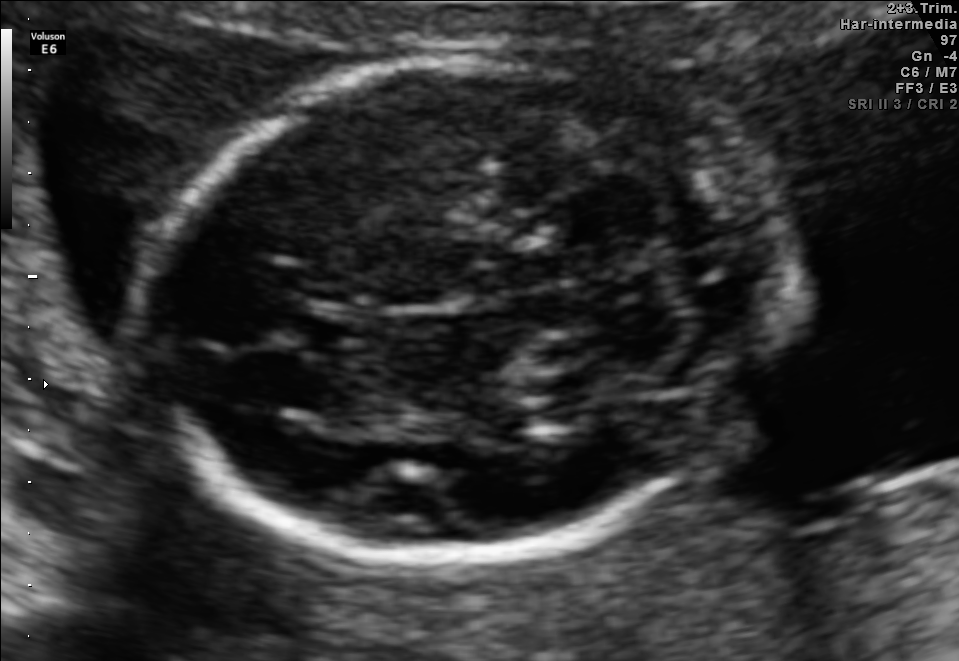
Fetal brain, trans-cerebellum plane. Locate the cavum septum pellucidum.

CSP: [284,304,374,365]